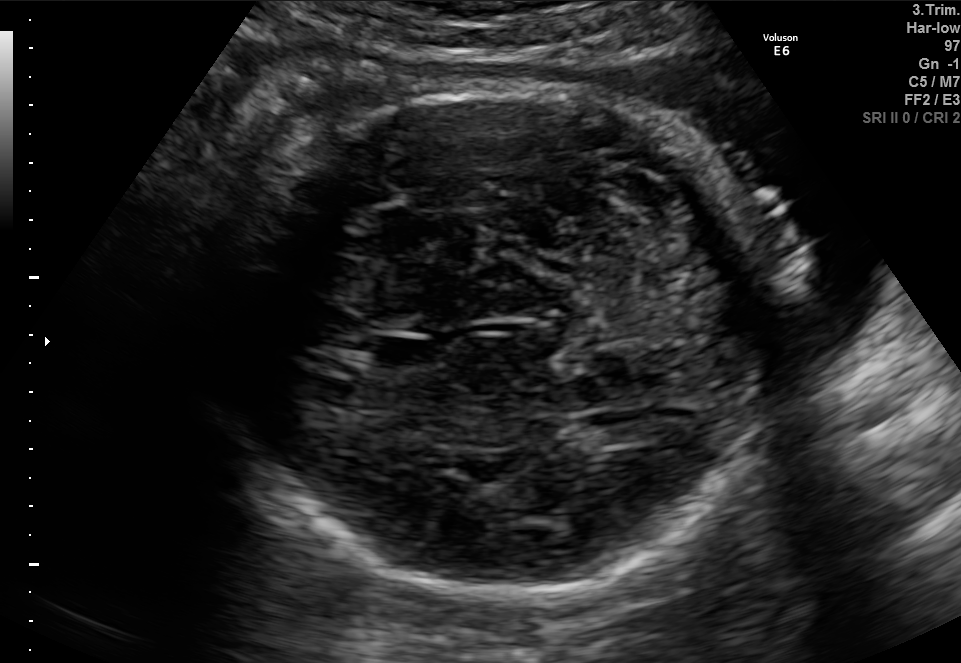
In this fetal brain, trans-cerebellum plane, give the bounding box of the cavum septum pellucidum.

[373,333,438,371]